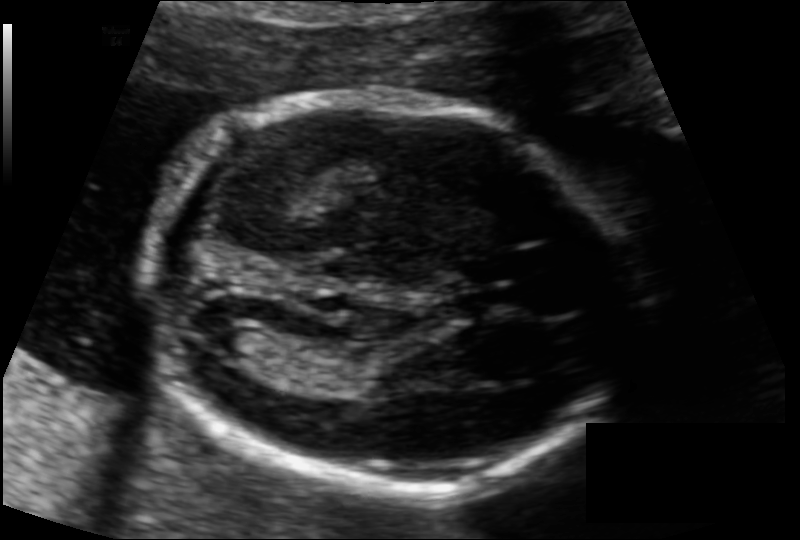
From this fetal ultrasound, estimate the head circumference (image width 86.5 mm).

Head circumference: 154.5 mm.